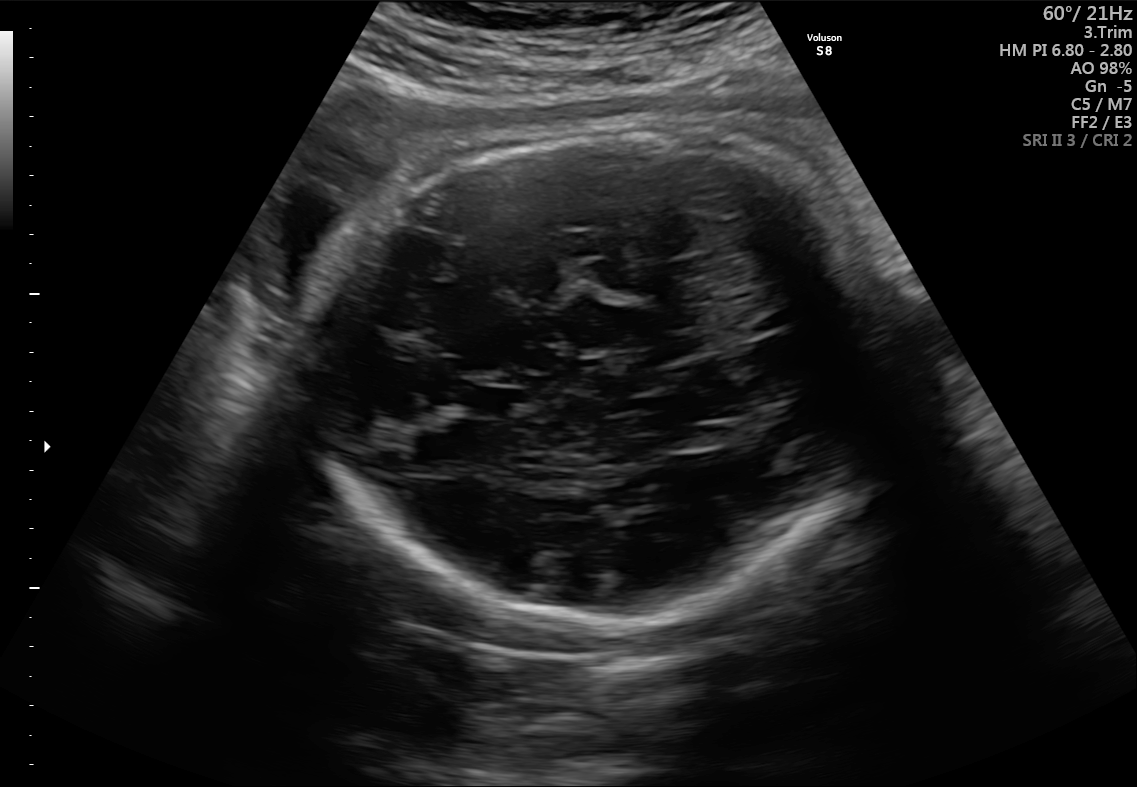
Fetal brain, trans-thalamic plane. Locate the cavum septum pellucidum.

CSP: [474,387,525,418]